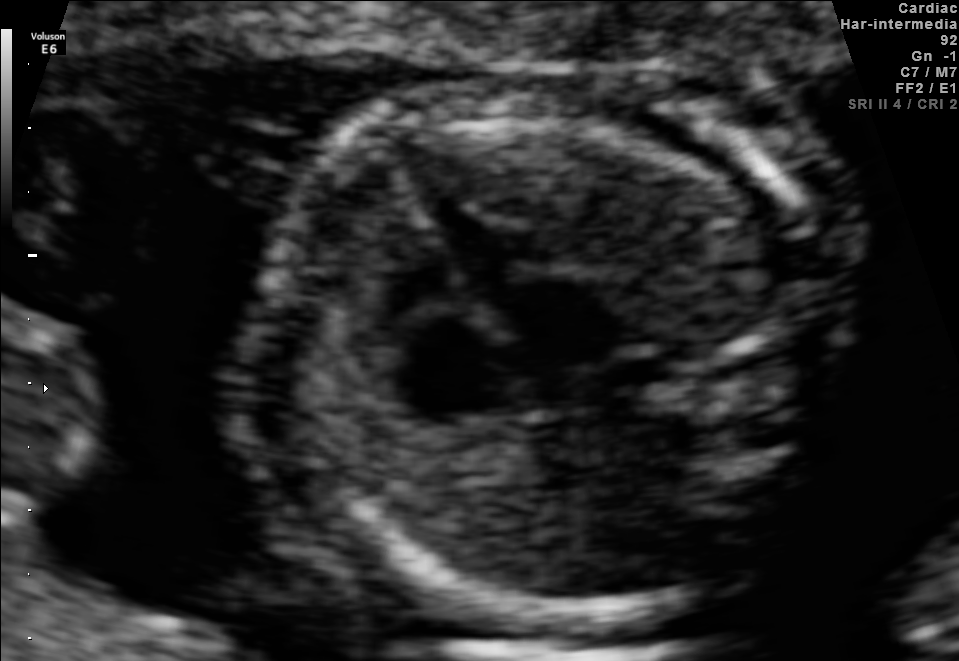
Classify this ultrasound image as one of these — fetal abdomen, fetal brain, fetal femur, fetal thorax, maternal cervix, or other. If it's fetal brain and one of the three standard brain planes (trans-thalamic, trans-cerebellum, trans-ventricular), name which.

Fetal thorax